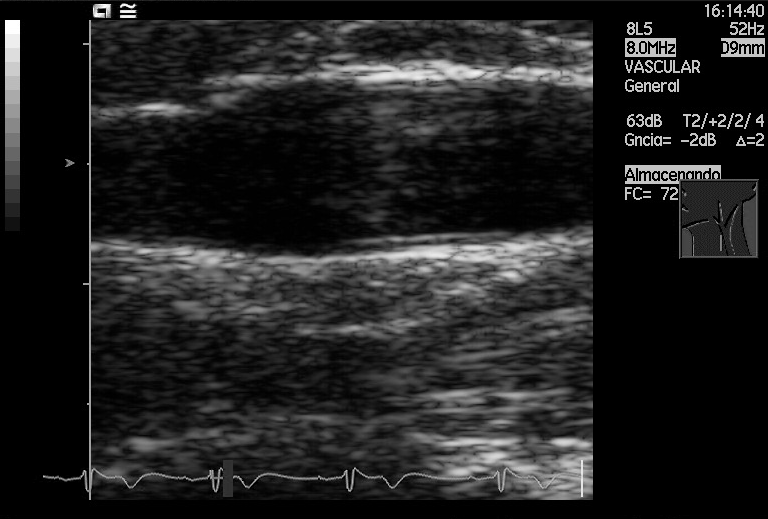
This is a 2D ultrasound frame. Does it show fetal abdomen, fetal brain, fetal femur, fetal thorax, maternal cervix, or other? If it's fetal brain and one of the three standard brain planes (trans-thalamic, trans-cerebellum, trans-ventricular), name which.

Other